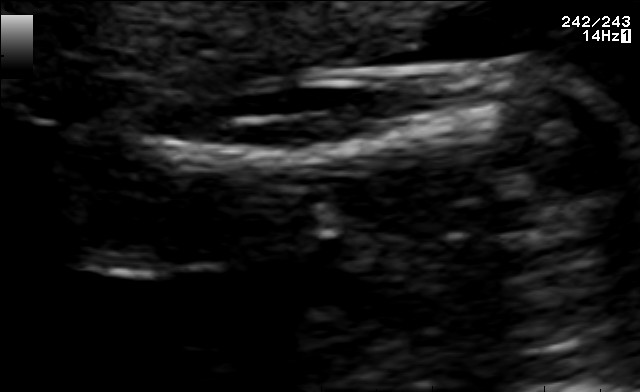
This is a 2D ultrasound frame. Does it show fetal abdomen, fetal brain, fetal femur, fetal thorax, maternal cervix, or other? If it's fetal brain and one of the three standard brain planes (trans-thalamic, trans-cerebellum, trans-ventricular), name which.

Fetal femur